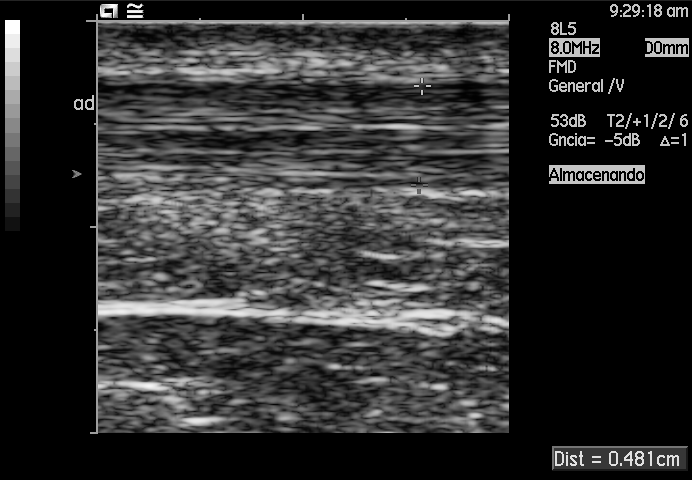
This is a 2D ultrasound frame. Does it show fetal abdomen, fetal brain, fetal femur, fetal thorax, maternal cervix, or other? If it's fetal brain and one of the three standard brain planes (trans-thalamic, trans-cerebellum, trans-ventricular), name which.

Other